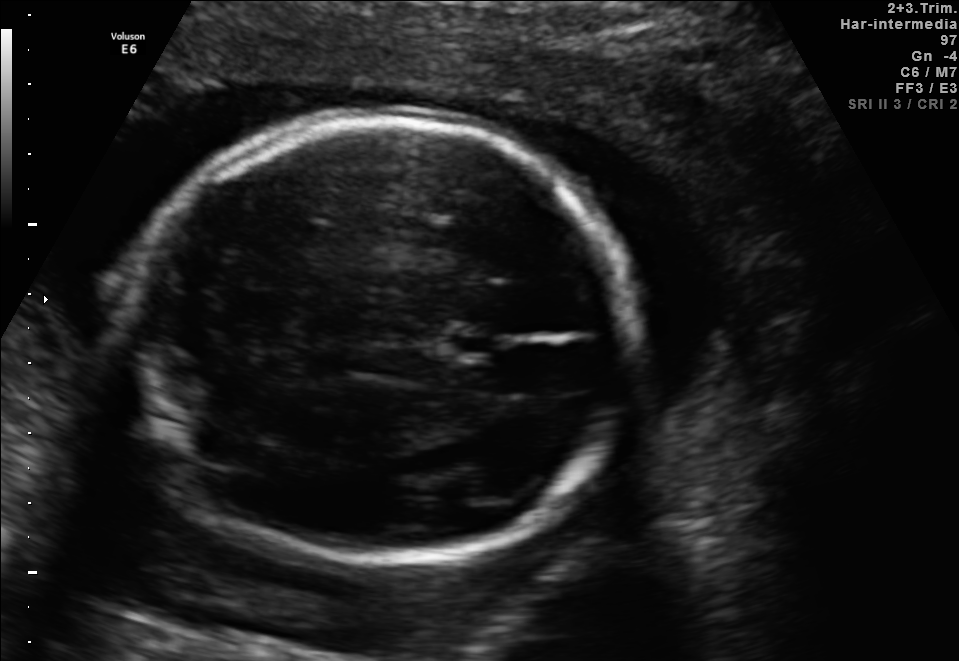
Fetal brain, trans-thalamic plane. Where is the fetal head?

Head bounding box: [128,115,633,558]